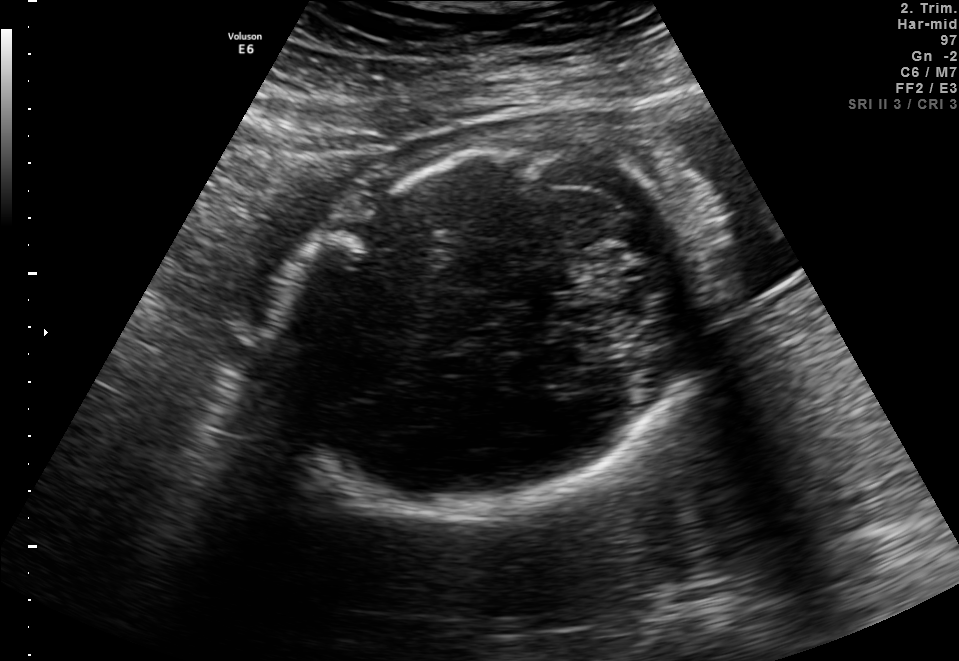
Fetal brain, trans-cerebellum plane. Give [x1,y1,x2,y2] bounding boxes for each visible structure among: fetal head, CSP, LV.

Head: [275,146,702,513]